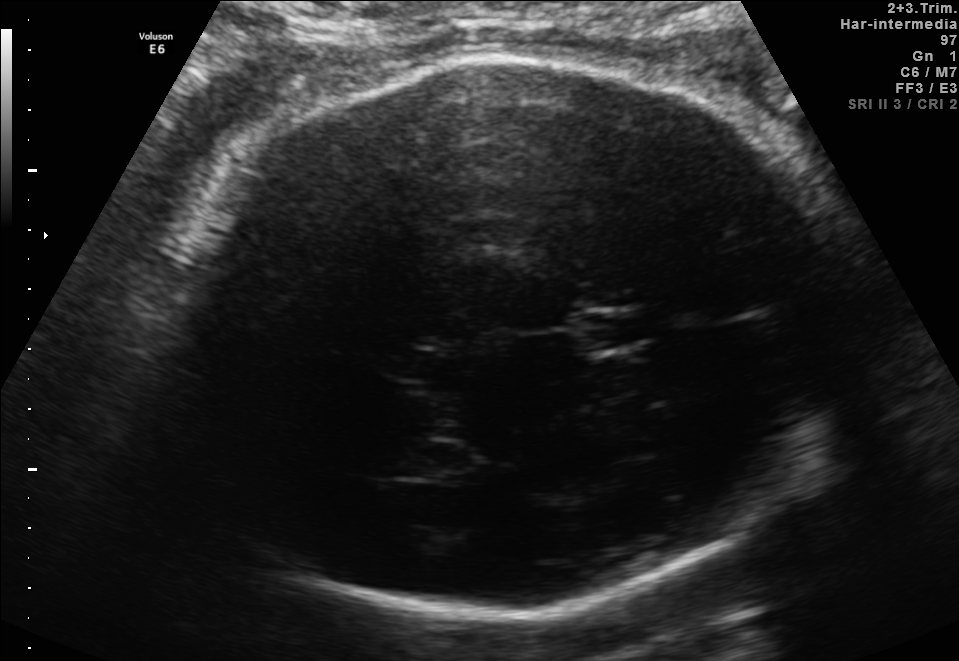
Fetal brain, trans-thalamic plane. Locate the lateral ventricle.

Lateral ventricle: [380,442,465,479]